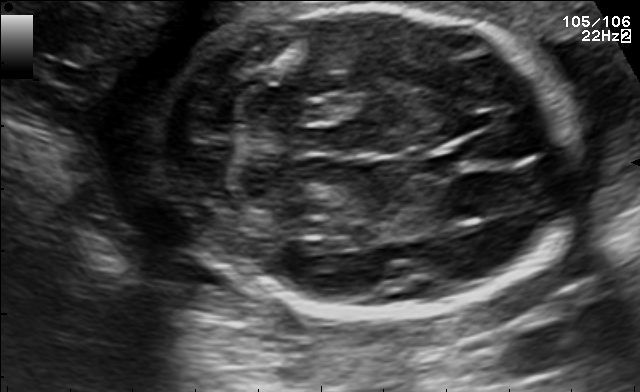
Fetal brain, trans-cerebellum plane. Where is the fetal head?

Head bounding box: [156,5,579,314]